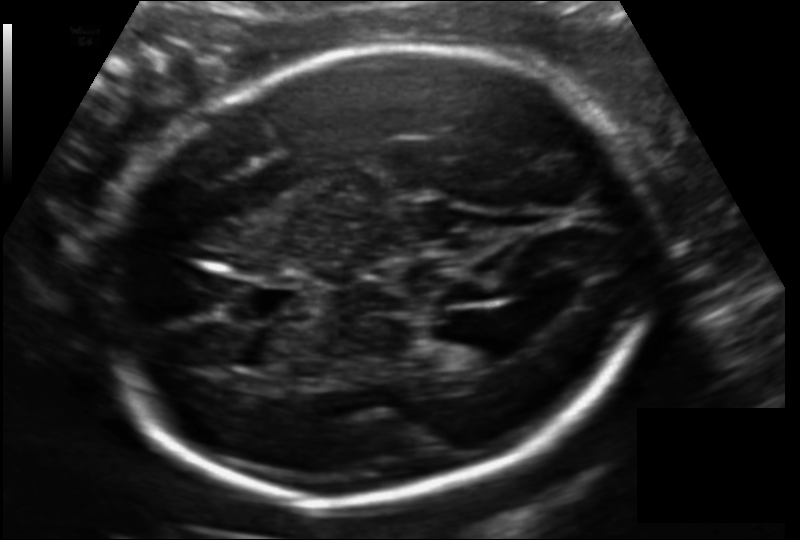
Measure the fetal head circumference shown in this ultrasound image. Image width: 111.6 mm.

Head circumference: 224.0 mm.